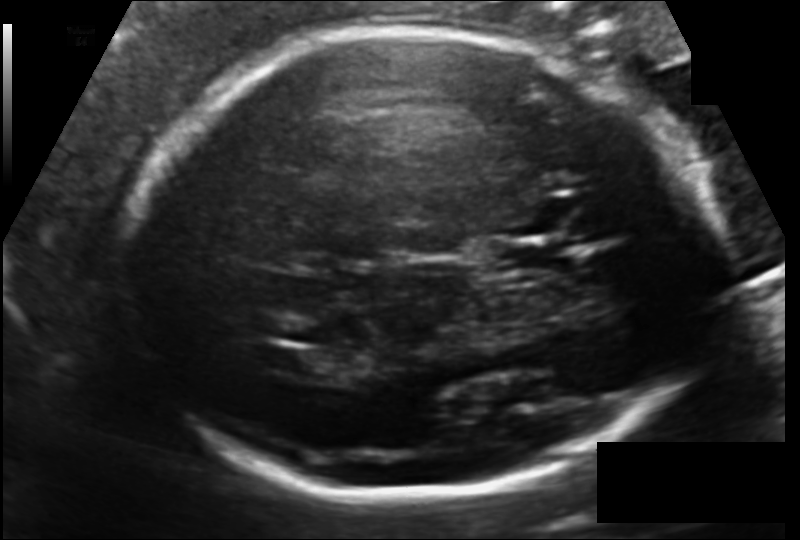
Fetal head ultrasound. Image width: 106.4 mm. Locate the fetal head.

Head: [115,31,718,494]